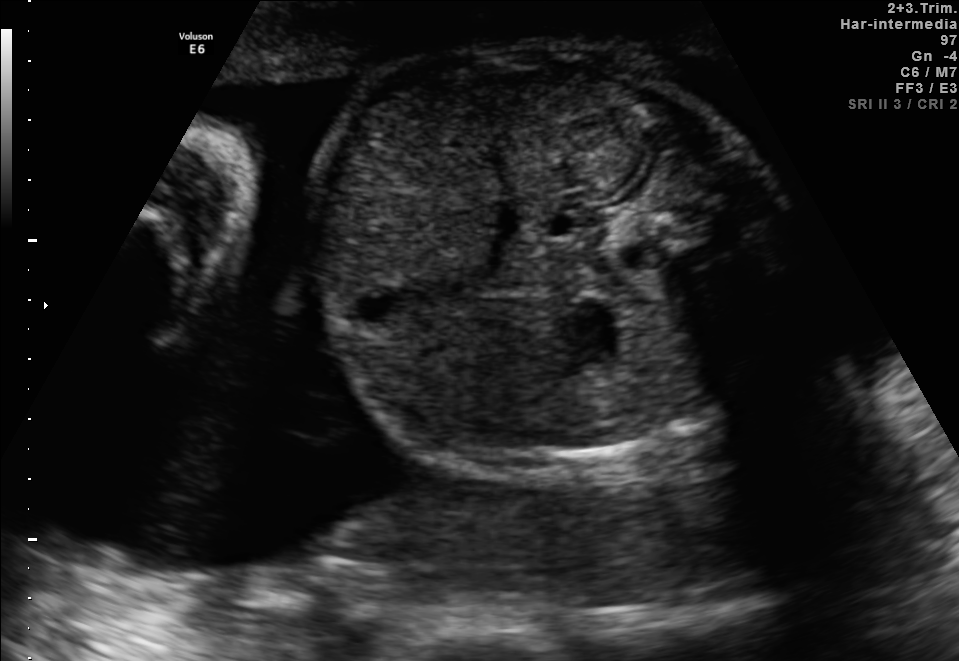
Identify the standard plane in this ultrasound image: fetal abdomen, fetal brain, fetal femur, fetal thorax, maternal cervix, or other. If it's fetal brain and one of the three standard brain planes (trans-thalamic, trans-cerebellum, trans-ventricular), name which.

Fetal abdomen